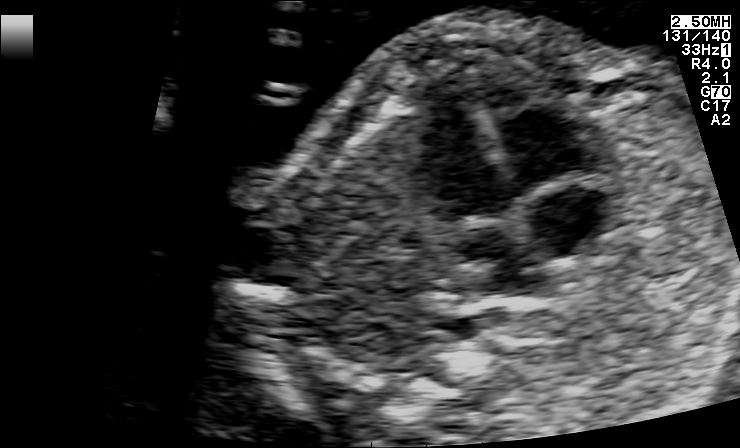
Classify this ultrasound image as one of these — fetal abdomen, fetal brain, fetal femur, fetal thorax, maternal cervix, or other. If it's fetal brain and one of the three standard brain planes (trans-thalamic, trans-cerebellum, trans-ventricular), name which.

Fetal thorax